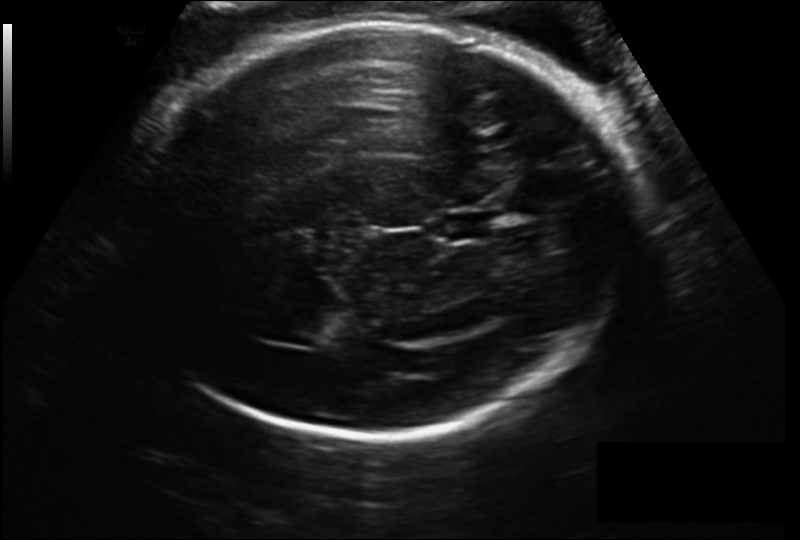
Estimate the fetal head circumference from this 2D ultrasound. Image width: 164.9 mm.

Head circumference: 306.1 mm.